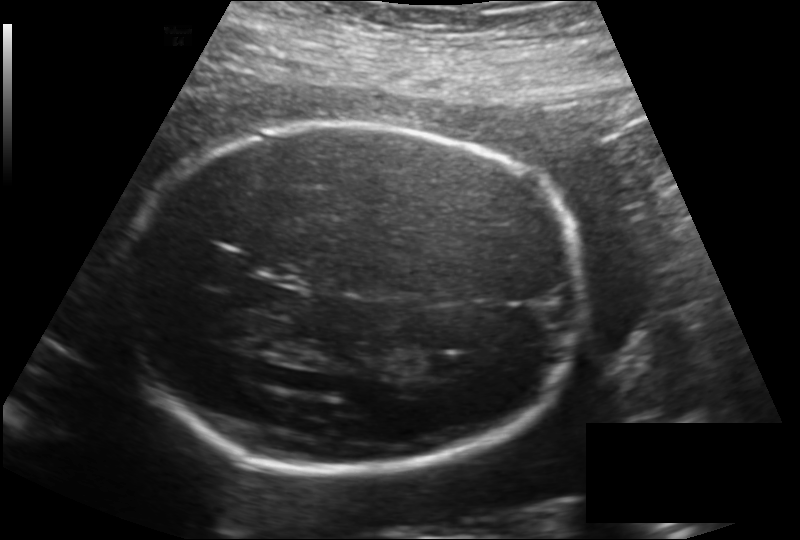
Fetal head ultrasound. Image width: 149.9 mm. Locate the cavum septum pellucidum.

CSP: [242,278,306,322]